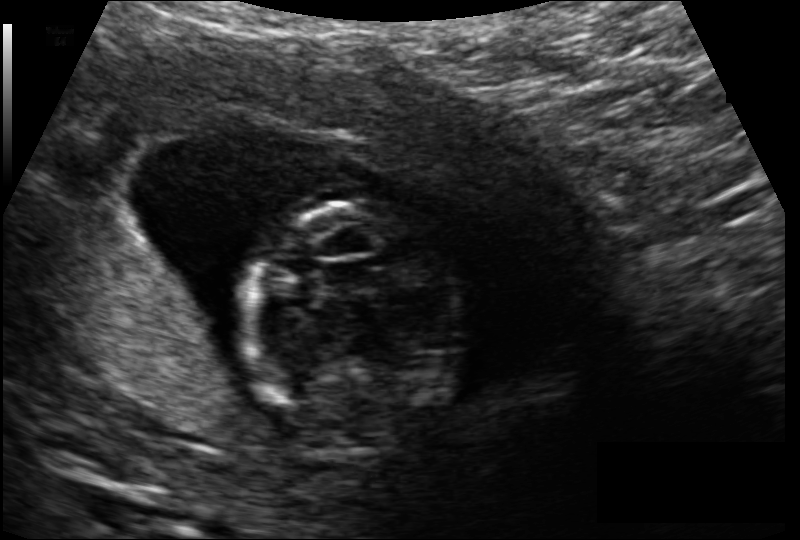
Fetal head ultrasound. Image width: 94.0 mm. Give [x1,y1,x2,y2] bounding boxes for each visible structure among: fetal head, CSP, LV.

Head: [241,199,467,455]